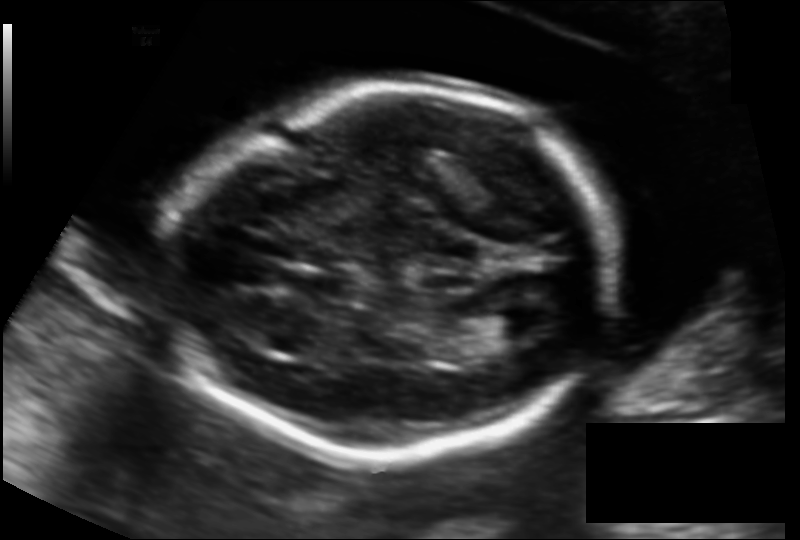
Estimate the fetal head circumference from this 2D ultrasound.

Head circumference: 174.3 mm (image width 105.0 mm).